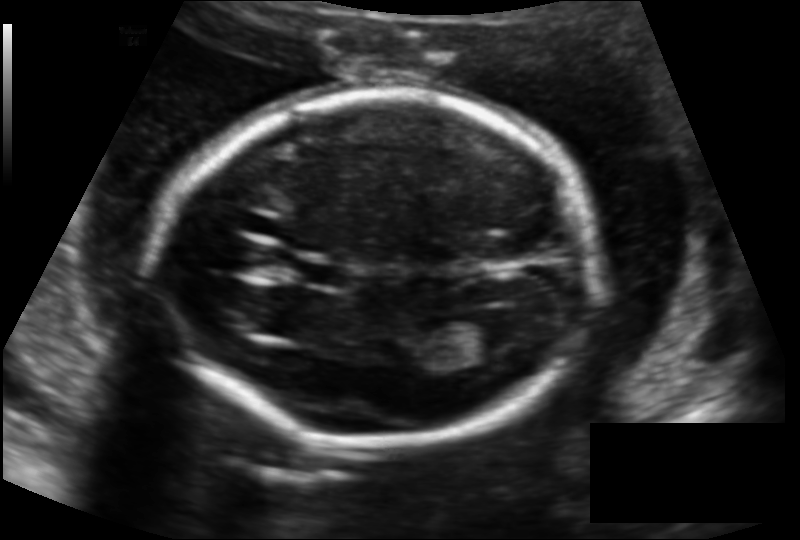
In this fetal head ultrasound, give the bounding box of the lateral ventricle. Image width: 108.6 mm.

[457,306,528,359]